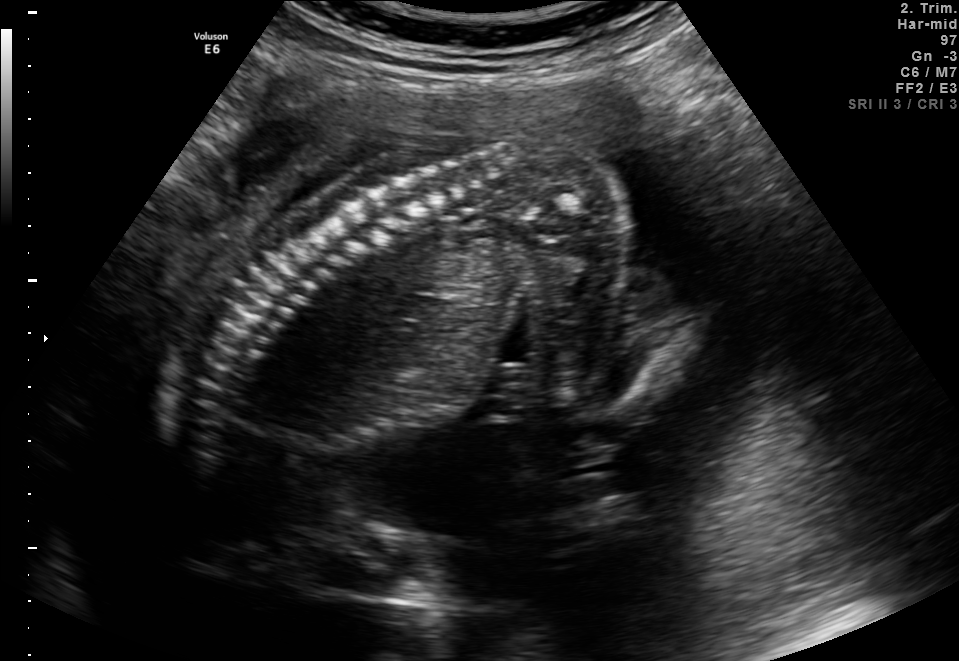
Classify this ultrasound image as one of these — fetal abdomen, fetal brain, fetal femur, fetal thorax, maternal cervix, or other. If it's fetal brain and one of the three standard brain planes (trans-thalamic, trans-cerebellum, trans-ventricular), name which.

Other